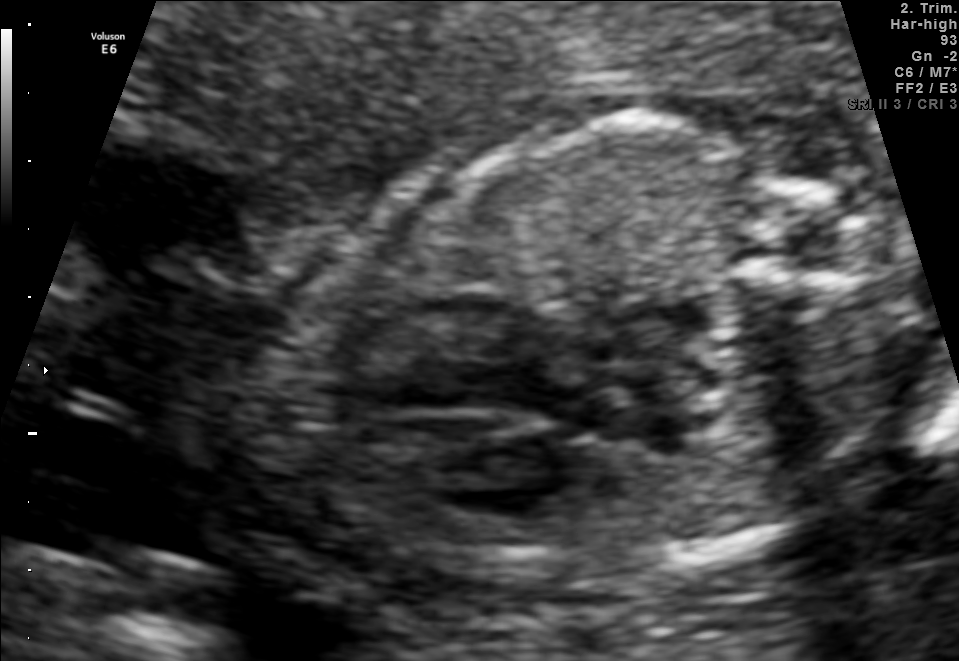
Identify the standard plane in this ultrasound image: fetal abdomen, fetal brain, fetal femur, fetal thorax, maternal cervix, or other. If it's fetal brain and one of the three standard brain planes (trans-thalamic, trans-cerebellum, trans-ventricular), name which.

Fetal thorax